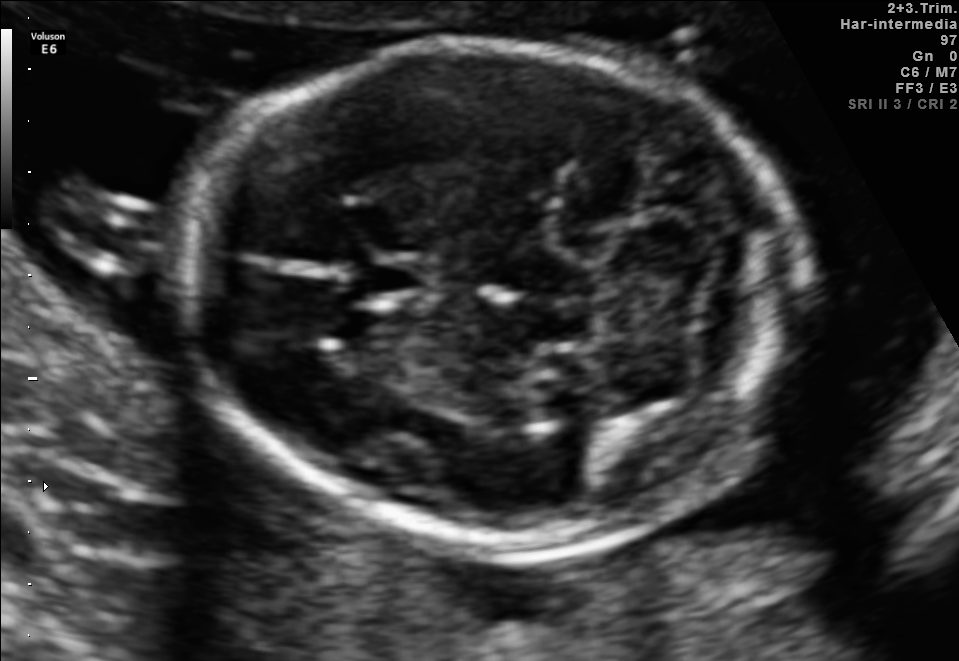
Fetal brain, trans-cerebellum plane. Locate the fetal head.

Head: [183,44,808,543]